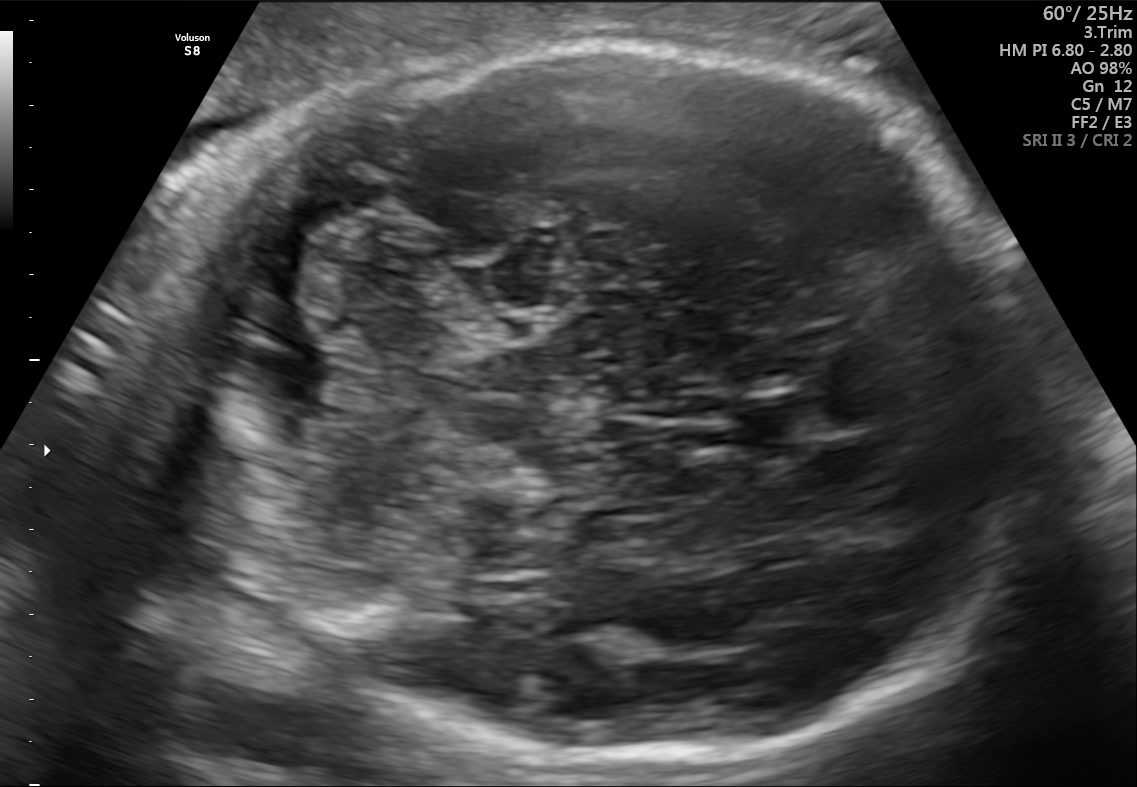
Fetal brain, trans-cerebellum plane. Give [x1,y1,x2,y2] bounding boxes for each visible structure among: fetal head, CSP, LV.

Head: [145,42,1049,760]
CSP: [732,386,832,461]